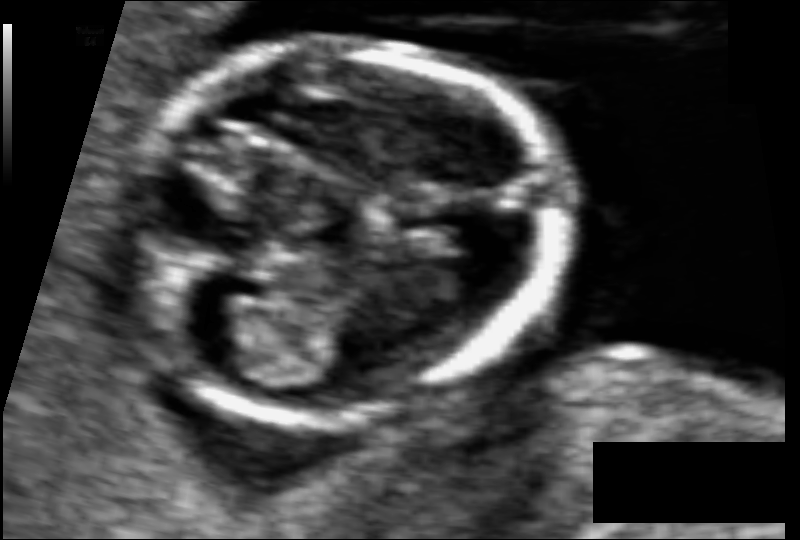
In this fetal head ultrasound, give bounding boxes for the head outline, cavum septum pellucidum (CSP), and lateral ventricle (LV), where visible. Image width: 47.6 mm.

Head: [118,44,551,421]